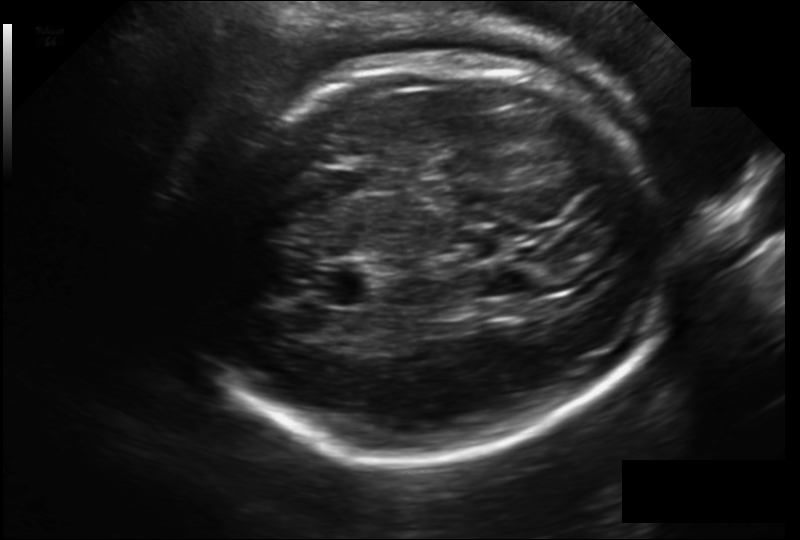
Fetal head ultrasound. Image width: 162.0 mm. Locate the fetal head.

Head: [183,54,664,462]